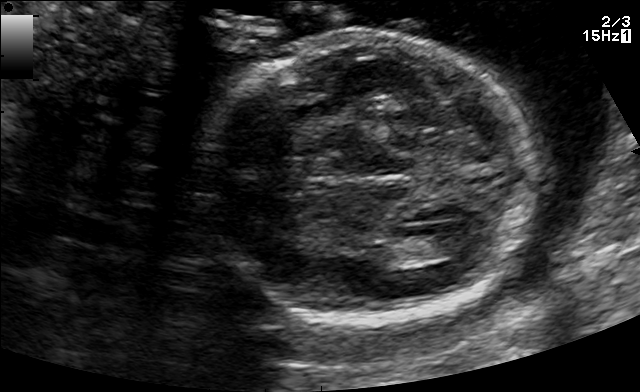
Fetal brain, trans-ventricular plane. Locate the cavum septum pellucidum.

CSP: [302,171,341,191]